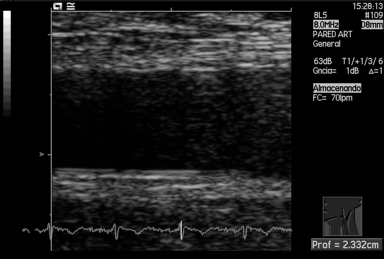
Which standard ultrasound plane is shown: fetal abdomen, fetal brain, fetal femur, fetal thorax, maternal cervix, or other? If it's fetal brain and one of the three standard brain planes (trans-thalamic, trans-cerebellum, trans-ventricular), name which.

Other